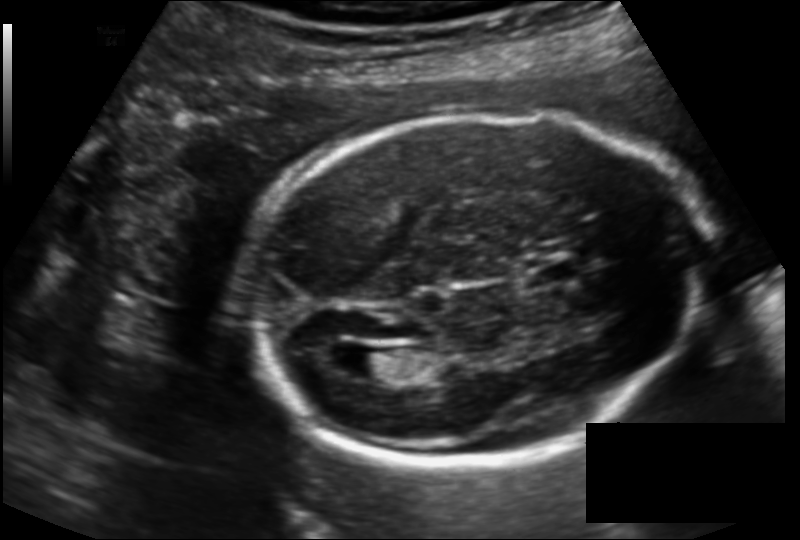
In this fetal head ultrasound, give the bounding box of the lateral ventricle. Image width: 114.4 mm.

[344,345,400,380]